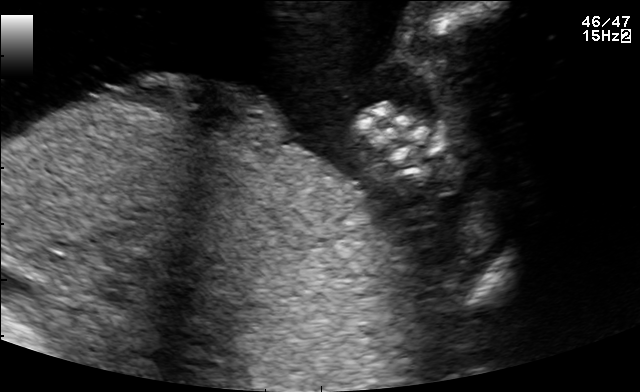
This is a 2D ultrasound frame. Does it show fetal abdomen, fetal brain, fetal femur, fetal thorax, maternal cervix, or other? If it's fetal brain and one of the three standard brain planes (trans-thalamic, trans-cerebellum, trans-ventricular), name which.

Other